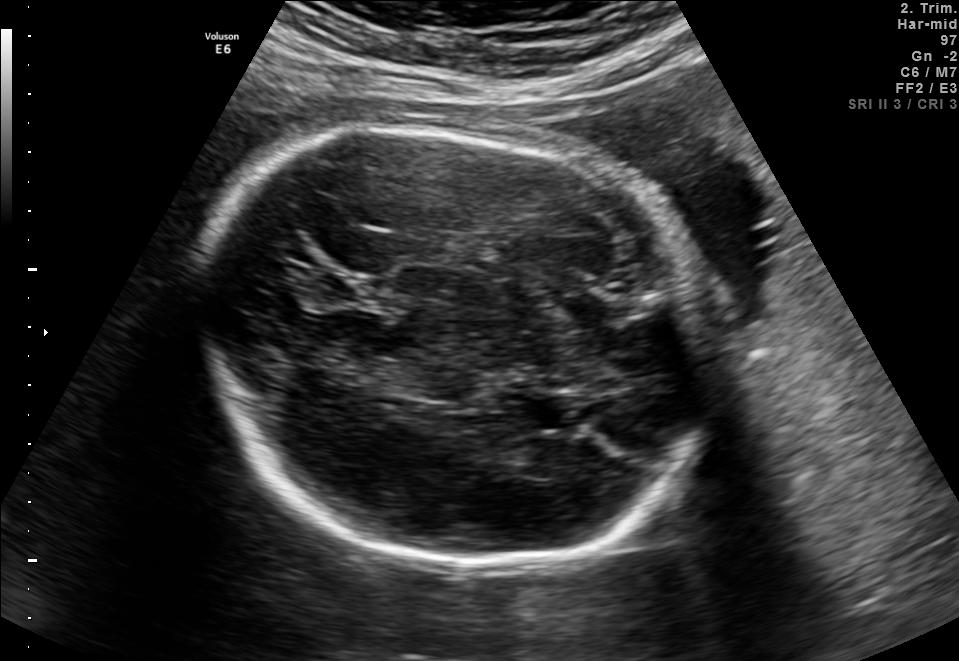
Fetal brain, trans-thalamic plane. Locate the fetal head.

Head: [201,121,704,570]